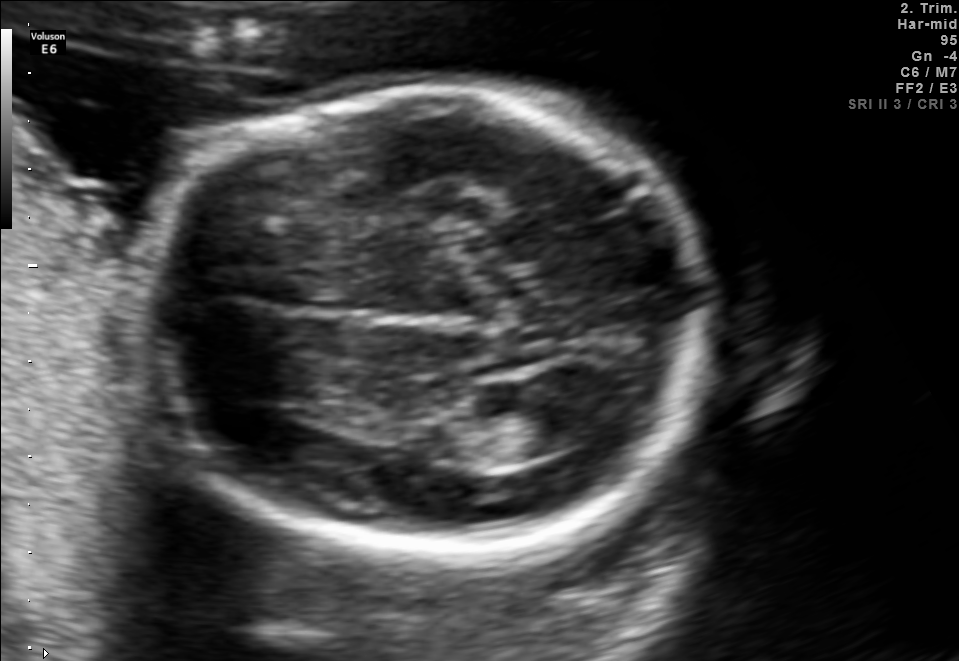
Fetal brain, trans-ventricular plane. Locate the fetal head and, if visible, the cavum septum pellucidum (CSP) and lateral ventricle (LV). Give bounding boxes as [x1,y1,x2,y2].

Head: [135,77,730,570]